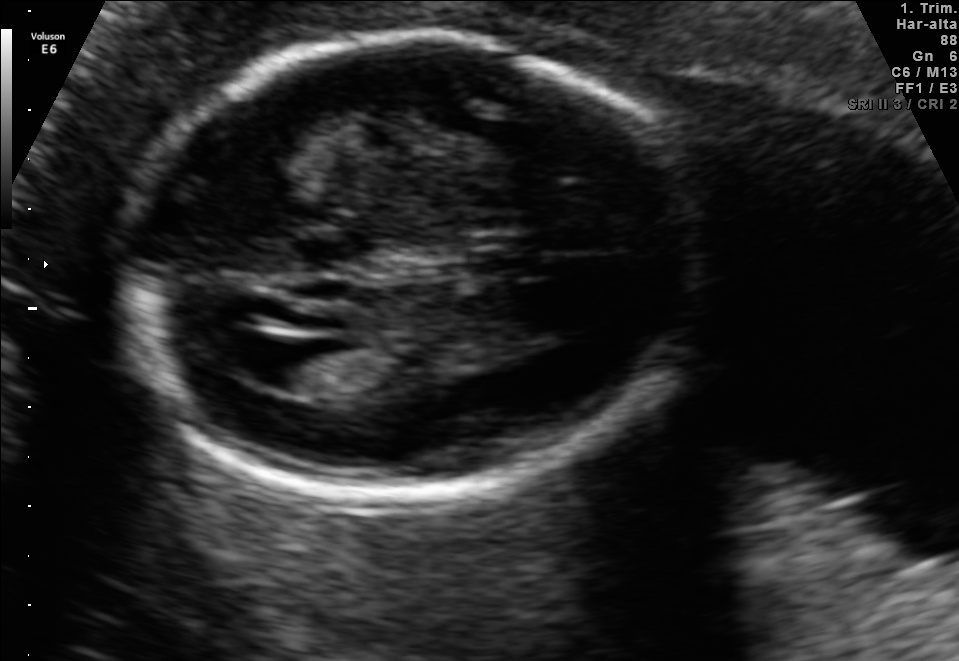
In this fetal brain, trans-ventricular plane, give the bounding box of the cavum septum pellucidum.

[474,246,547,280]